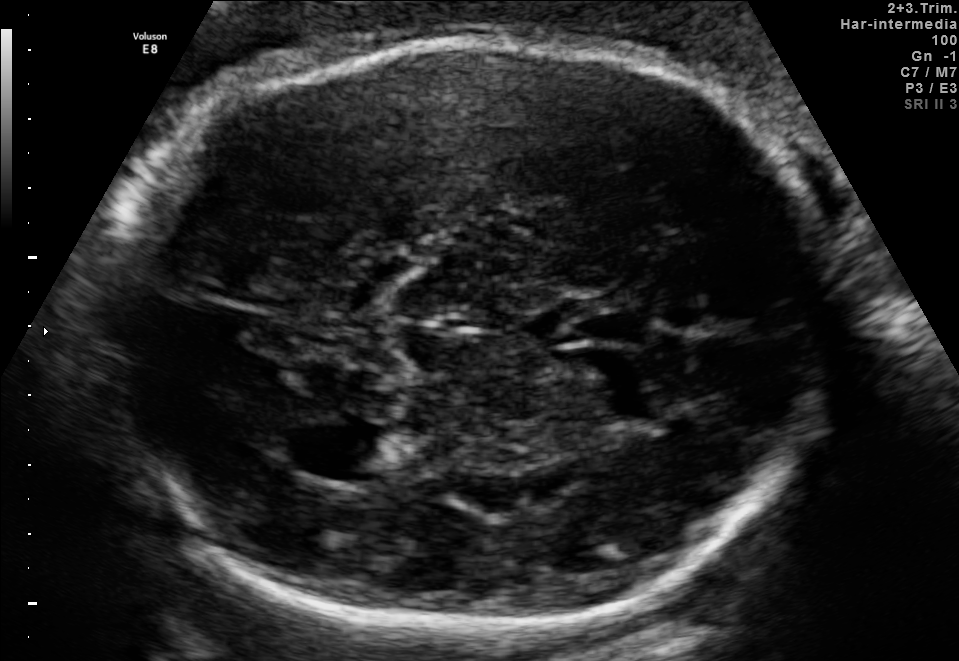
Classify this ultrasound image as one of these — fetal abdomen, fetal brain, fetal femur, fetal thorax, maternal cervix, or other. If it's fetal brain and one of the three standard brain planes (trans-thalamic, trans-cerebellum, trans-ventricular), name which.

Fetal brain (trans-thalamic plane)